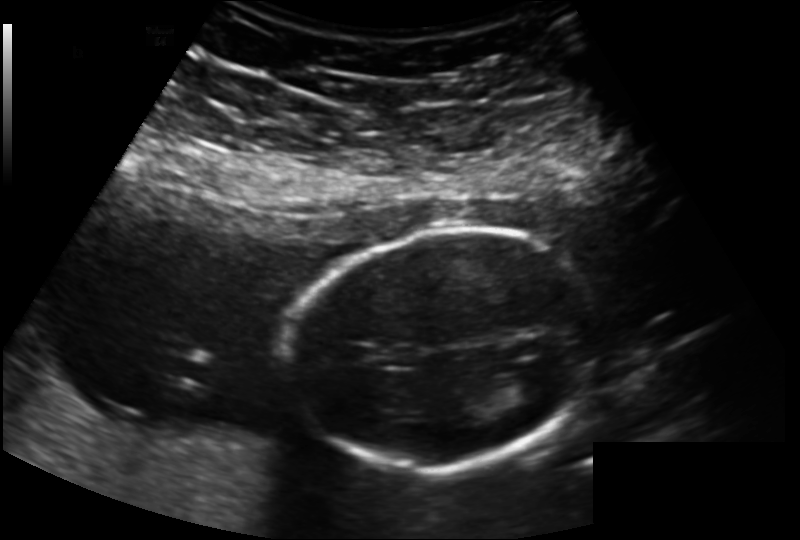
In this fetal head ultrasound, give bounding boxes for the head outline, cavum septum pellucidum (CSP), and lateral ventricle (LV), where visible. Image width: 130.7 mm.

Head: [294,229,597,470]
Lateral ventricle: [508,362,559,406]